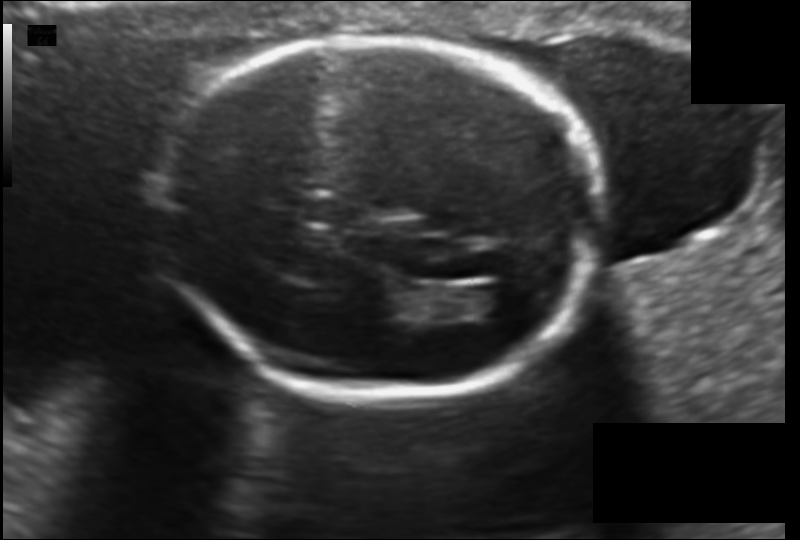
Estimate the fetal head circumference from this 2D ultrasound. Image width: 104.2 mm.

Head circumference: 169.9 mm.